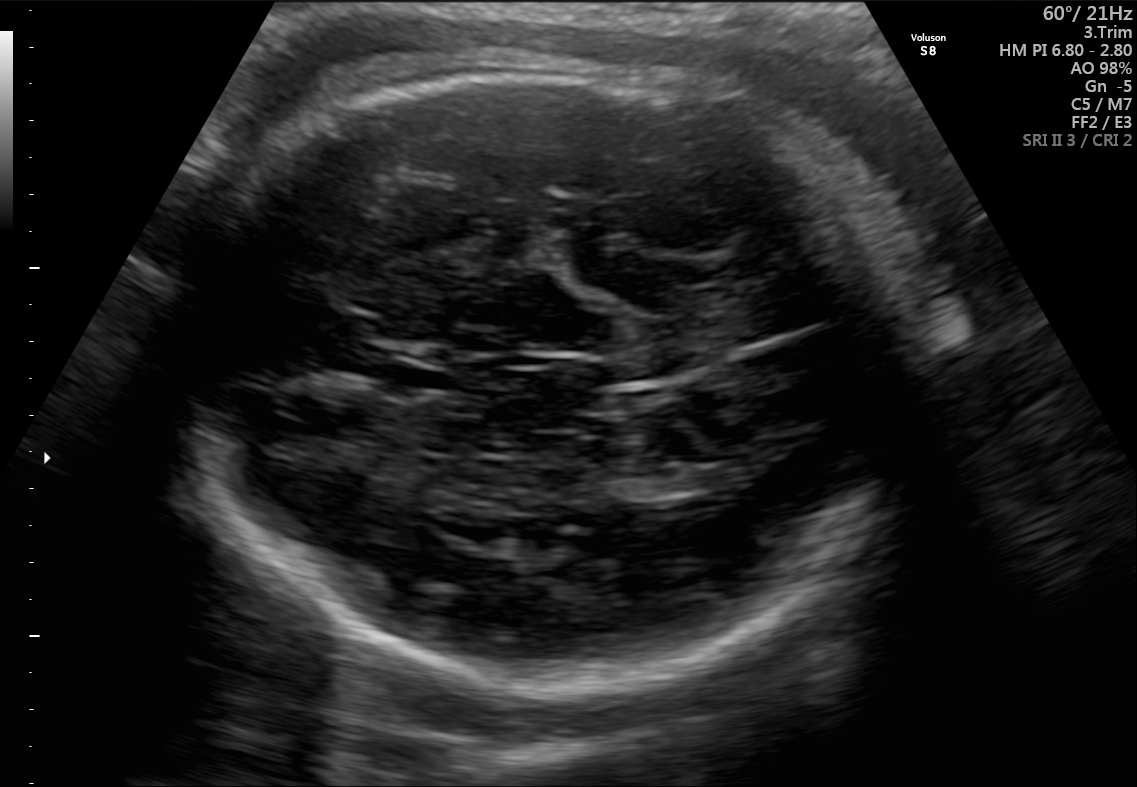
Fetal brain, trans-thalamic plane. Locate the fetal head and, if visible, the cavum septum pellucidum (CSP) and lateral ventricle (LV). Give bounding boxes as [x1,y1,x2,y2].

Head: [167,67,918,682]
CSP: [380,355,457,396]
Lateral ventricle: [687,456,753,493]